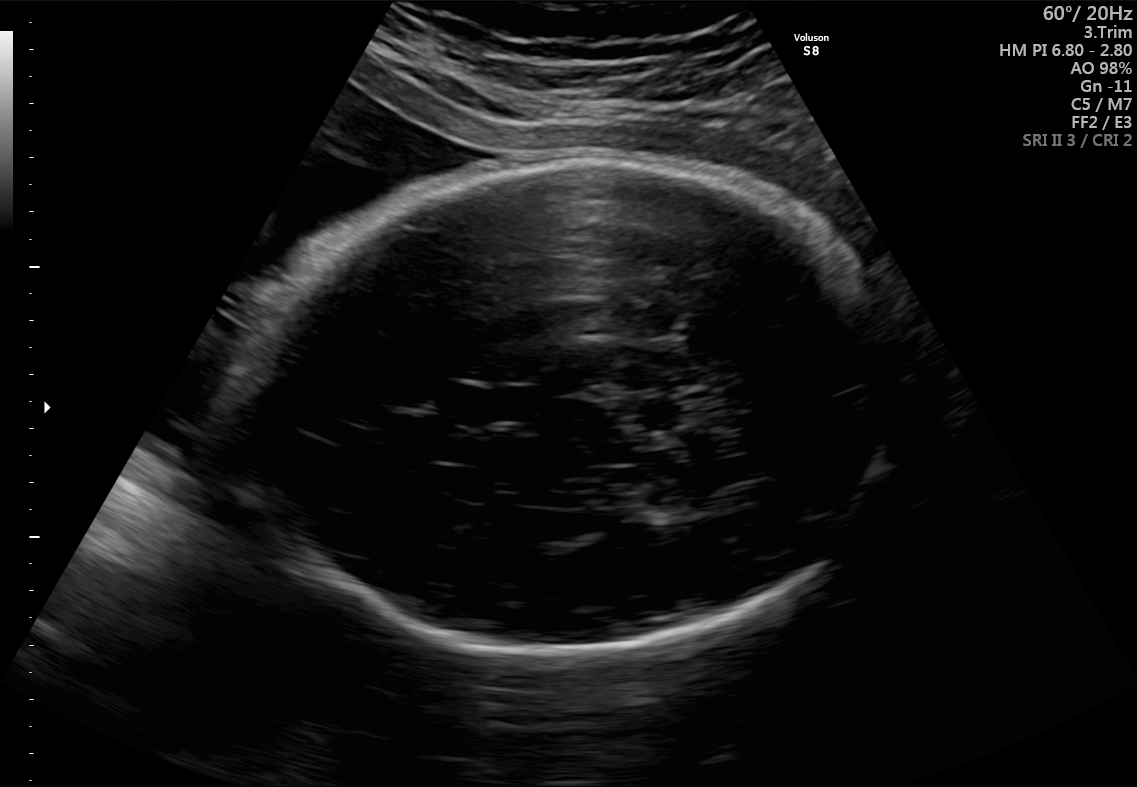
Fetal brain, trans-thalamic plane. Locate the fetal head and, if visible, the cavum septum pellucidum (CSP) and lateral ventricle (LV). Give bounding boxes as [x1,y1,x2,y2].

Head: [225,154,909,662]